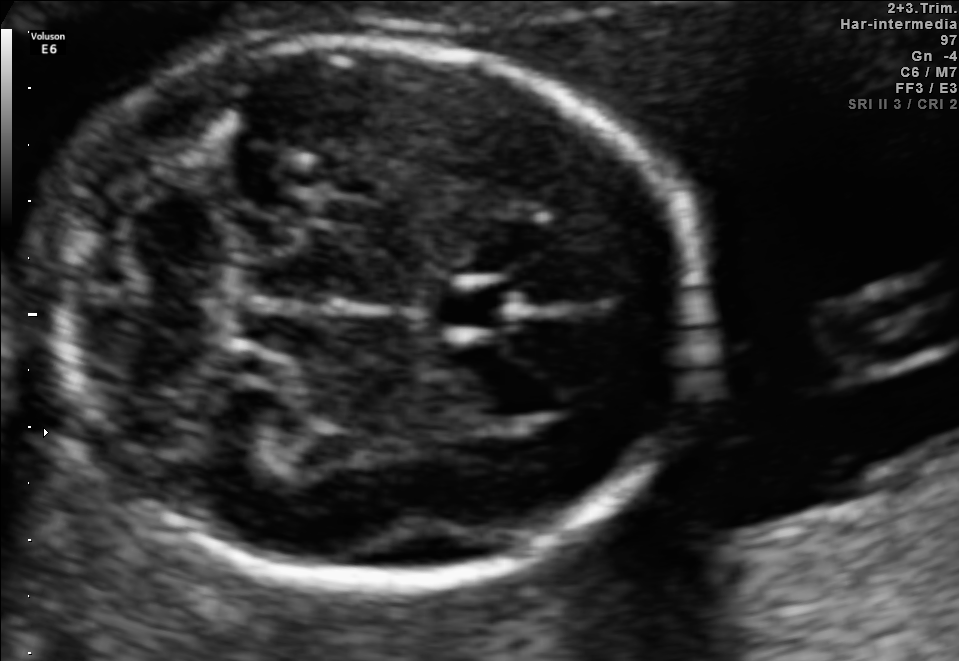
Fetal brain, trans-cerebellum plane. Where is the fetal head?

Head bounding box: [38,39,701,588]